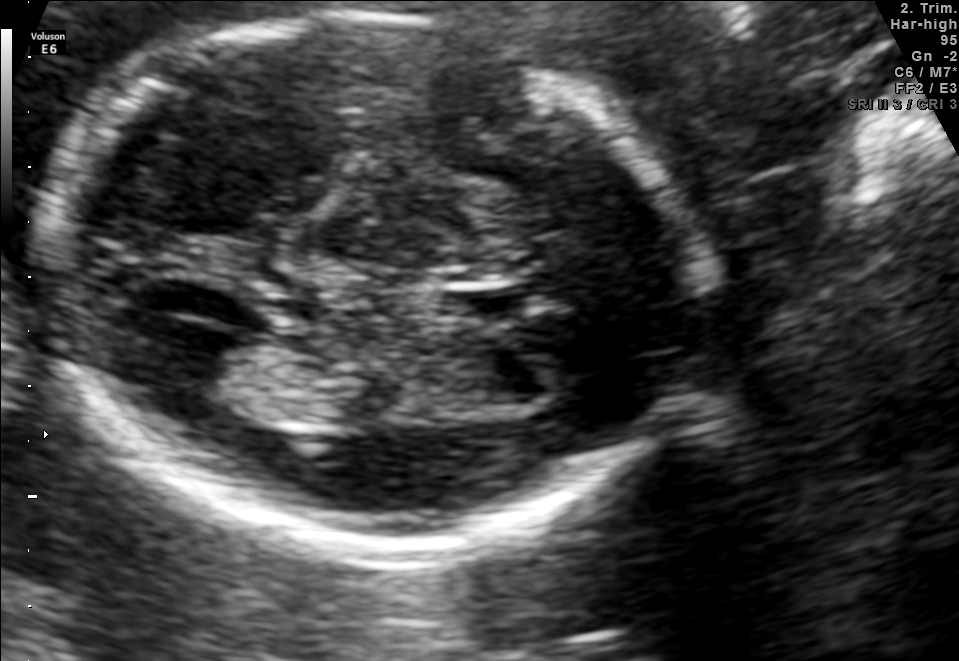
Fetal brain, trans-thalamic plane. Locate the cavum septum pellucidum.

CSP: [450,283,542,319]